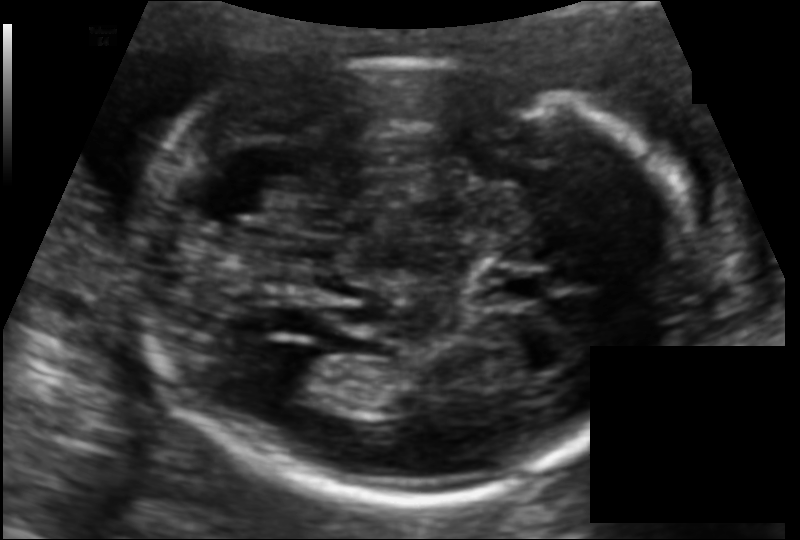
What is the fetal head circumference? Image width is 91.9 mm.

183.6 mm